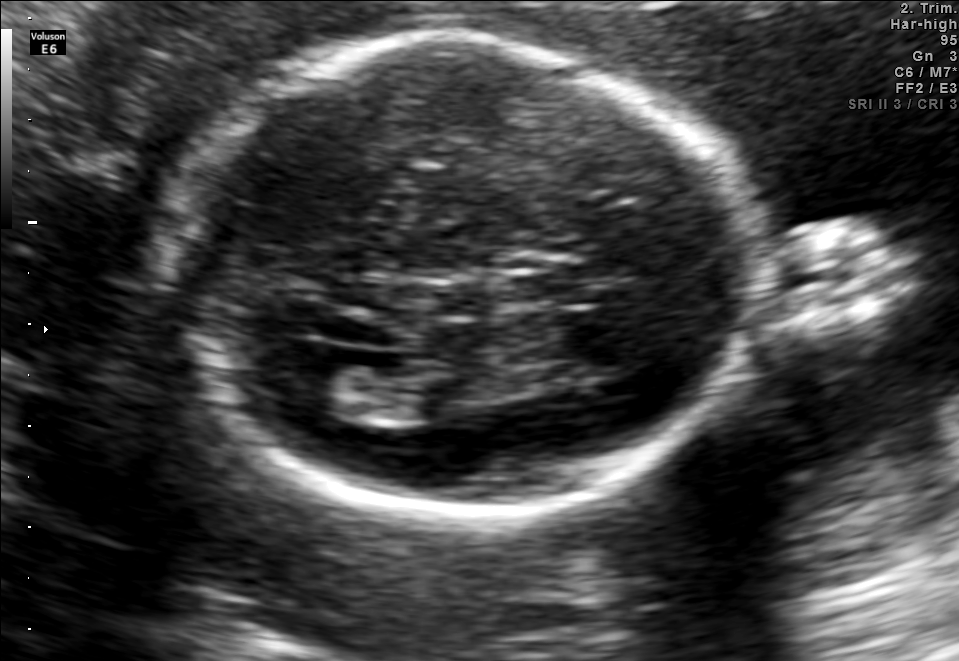
Classify this ultrasound image as one of these — fetal abdomen, fetal brain, fetal femur, fetal thorax, maternal cervix, or other. If it's fetal brain and one of the three standard brain planes (trans-thalamic, trans-cerebellum, trans-ventricular), name which.

Fetal brain (trans-ventricular plane)